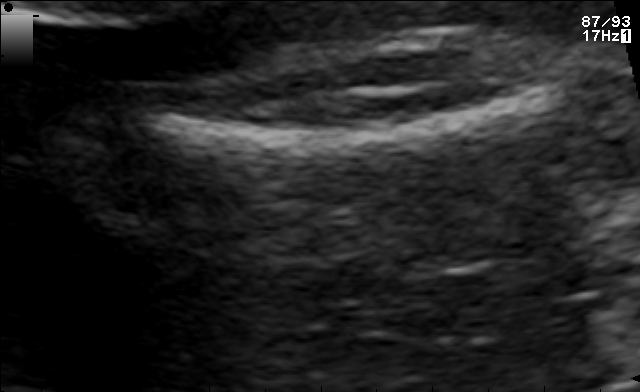
Identify the standard plane in this ultrasound image: fetal abdomen, fetal brain, fetal femur, fetal thorax, maternal cervix, or other. If it's fetal brain and one of the three standard brain planes (trans-thalamic, trans-cerebellum, trans-ventricular), name which.

Fetal femur